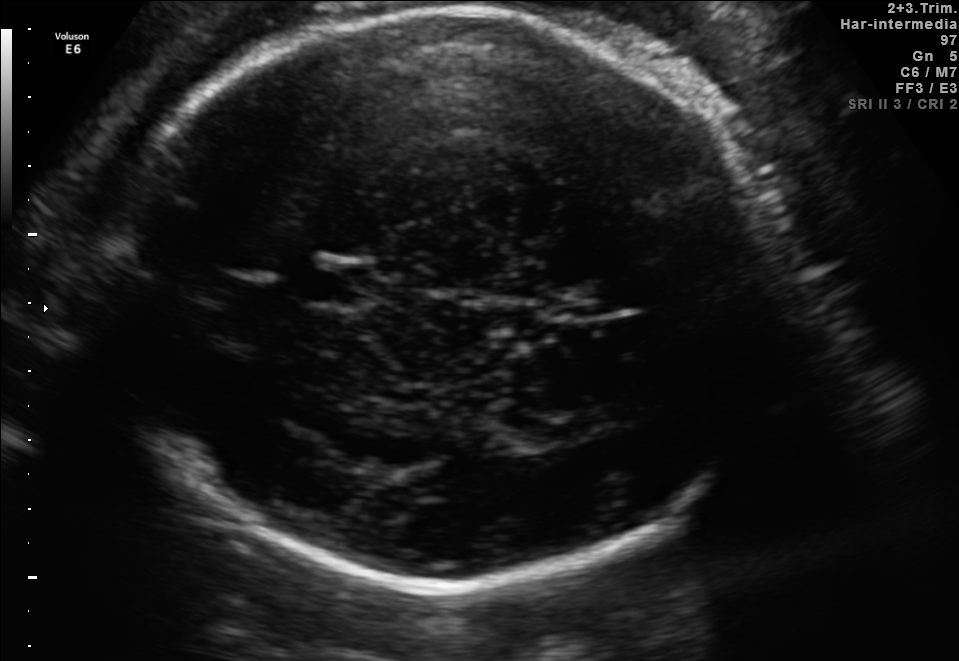
Fetal brain, trans-thalamic plane. Where is the fetal head?

Head bounding box: [105,11,792,582]